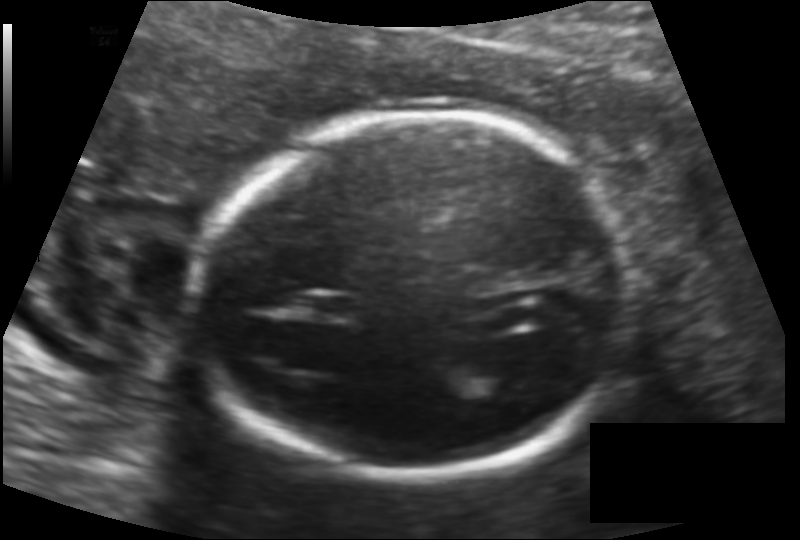
In this fetal head ultrasound, give bounding boxes for the head outline, cavum septum pellucidum (CSP), and lateral ventricle (LV), where visible. Image width: 104.4 mm.

Head: [198,115,631,474]
CSP: [304,292,357,320]